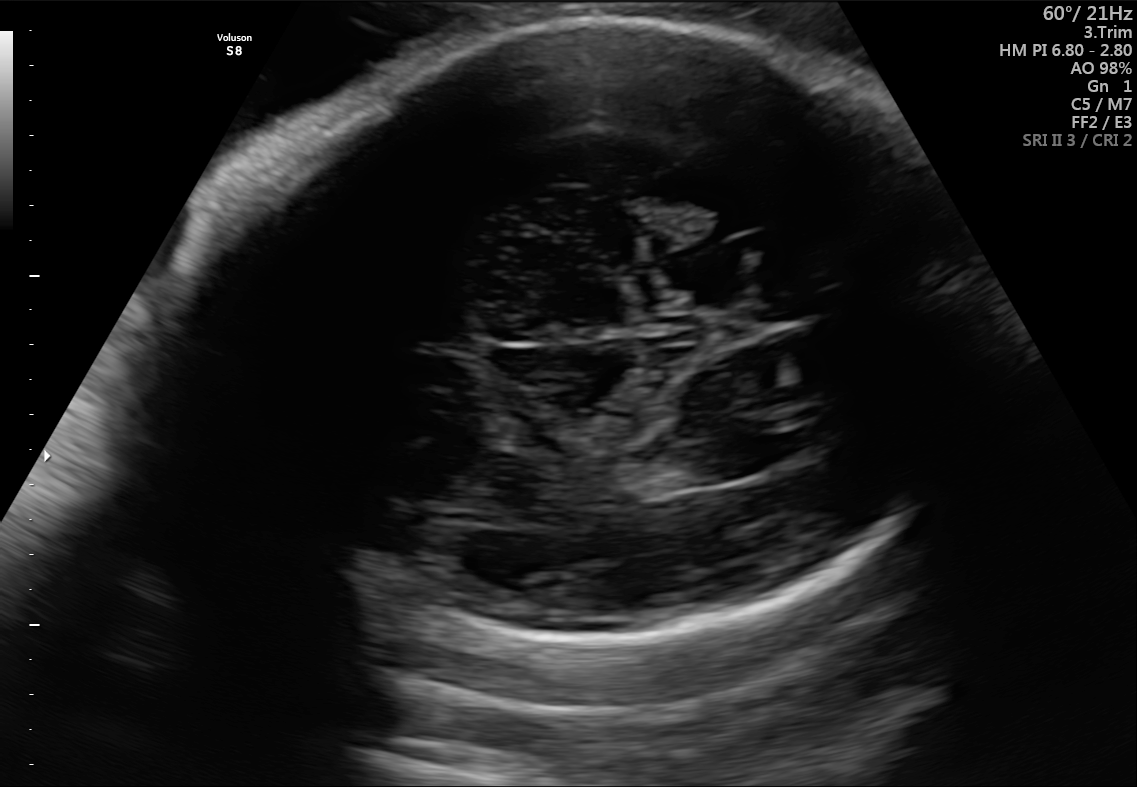
Fetal brain, trans-thalamic plane. Give [x1,y1,x2,y2] bounding boxes for each visible structure among: fetal head, CSP, LV.

Head: [204,14,971,635]